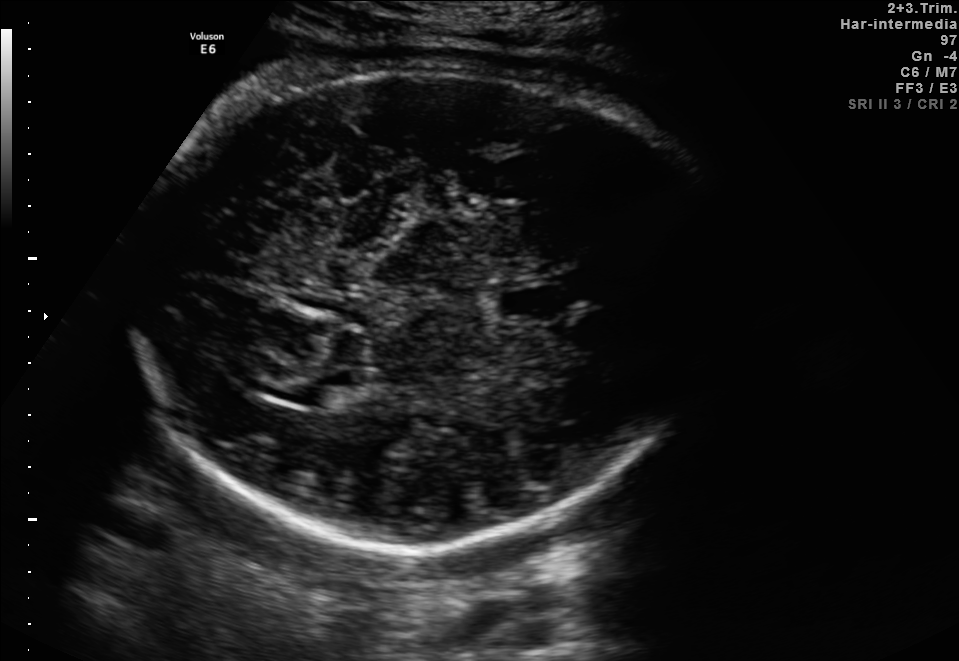
In this fetal brain, trans-thalamic plane, give bounding boxes for the head outline, cavum septum pellucidum (CSP), and lateral ventricle (LV), where visible.

Head: [129,63,720,546]
CSP: [497,280,561,319]
Lateral ventricle: [257,360,353,415]